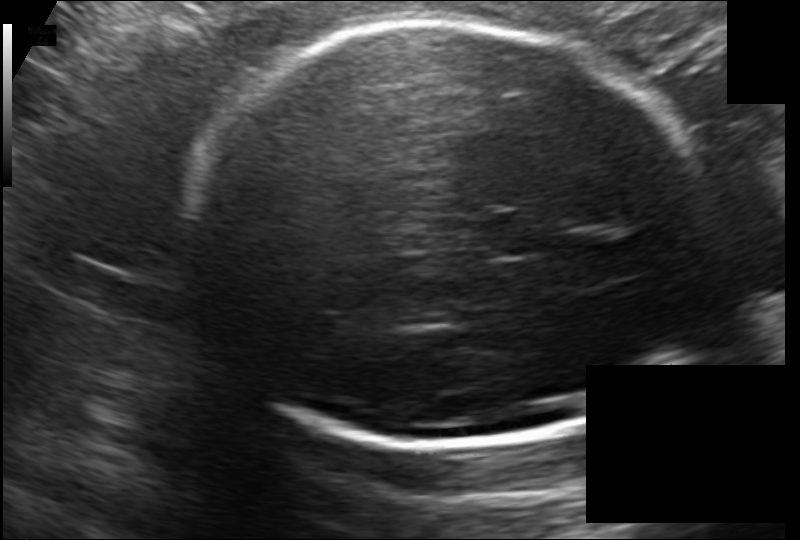
Fetal head ultrasound. Image width: 137.9 mm. Where is the fetal head?

Head bounding box: [189,21,705,445]